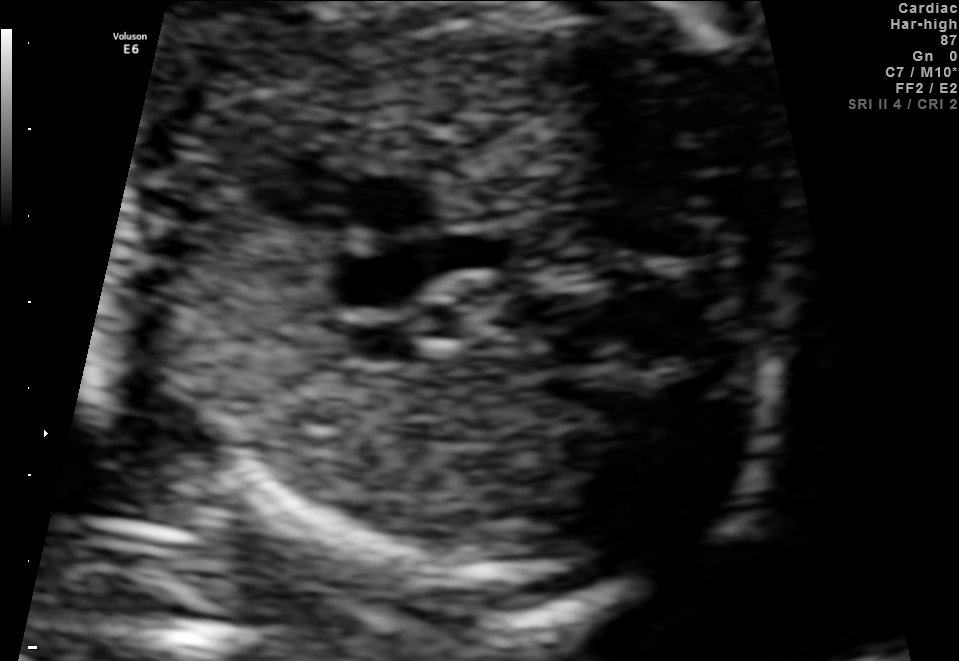
Classify this ultrasound image as one of these — fetal abdomen, fetal brain, fetal femur, fetal thorax, maternal cervix, or other. If it's fetal brain and one of the three standard brain planes (trans-thalamic, trans-cerebellum, trans-ventricular), name which.

Other